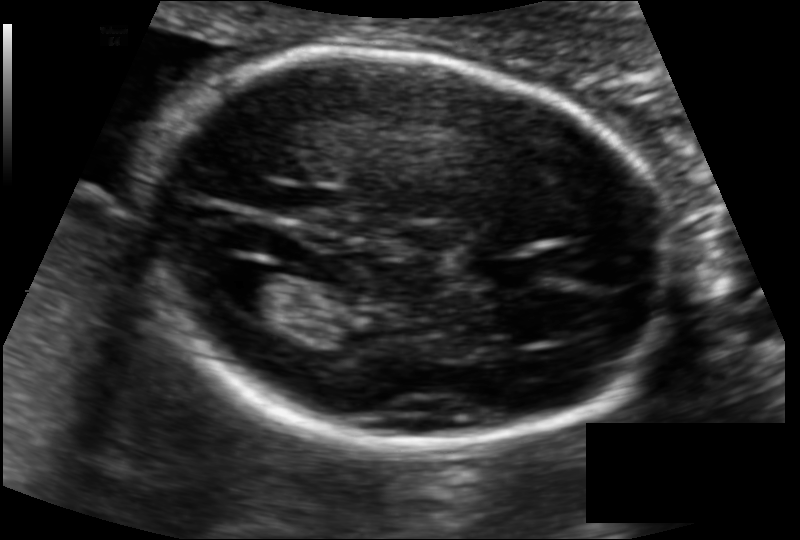
Fetal head ultrasound. Image width: 88.0 mm. Locate the fetal head.

Head: [137,55,678,451]